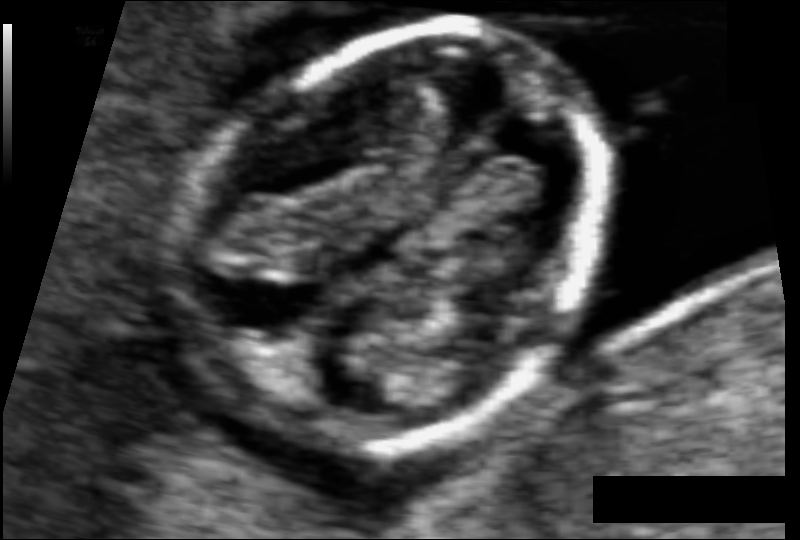
Fetal head ultrasound. Image width: 47.6 mm. Locate the fetal head and, if visible, the cavum septum pellucidum (CSP) and lateral ventricle (LV). Give bounding boxes as [x1,y1,x2,y2].

Head: [189,29,610,448]